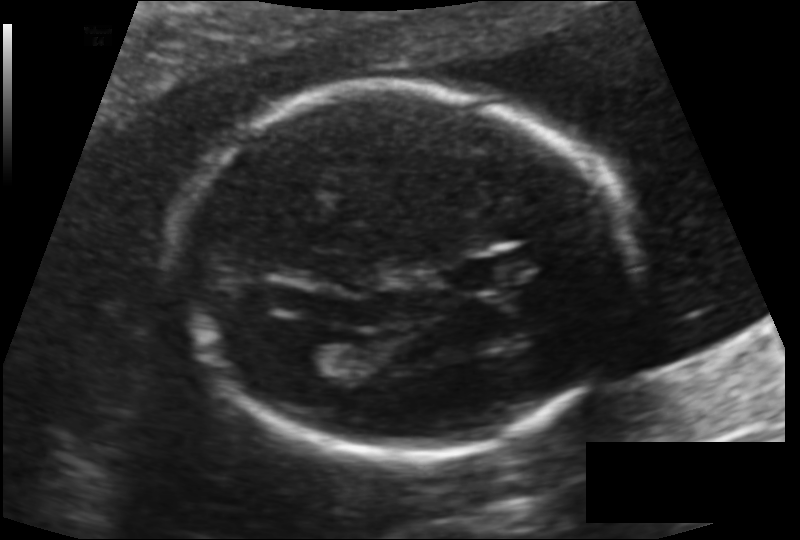
Estimate the fetal head circumference from this 2D ultrasound.

Head circumference: 175.8 mm (image width 104.6 mm).